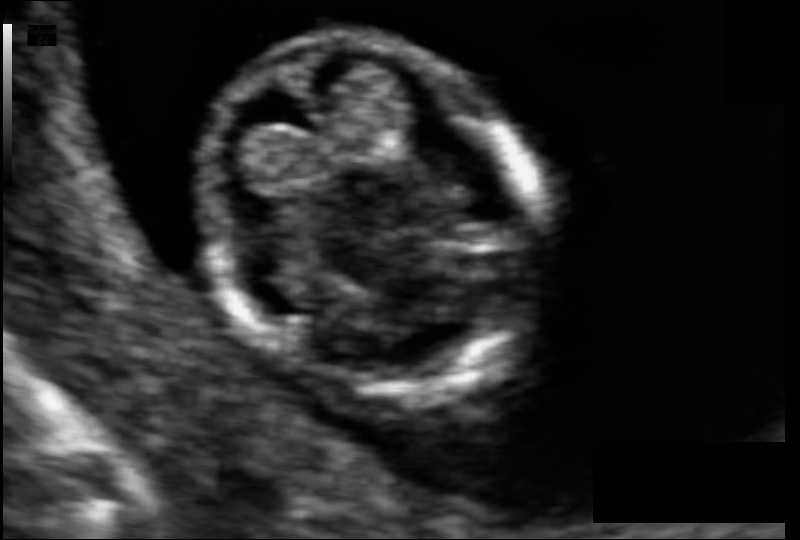
What is the fetal head circumference? Image width is 50.8 mm.

74.1 mm